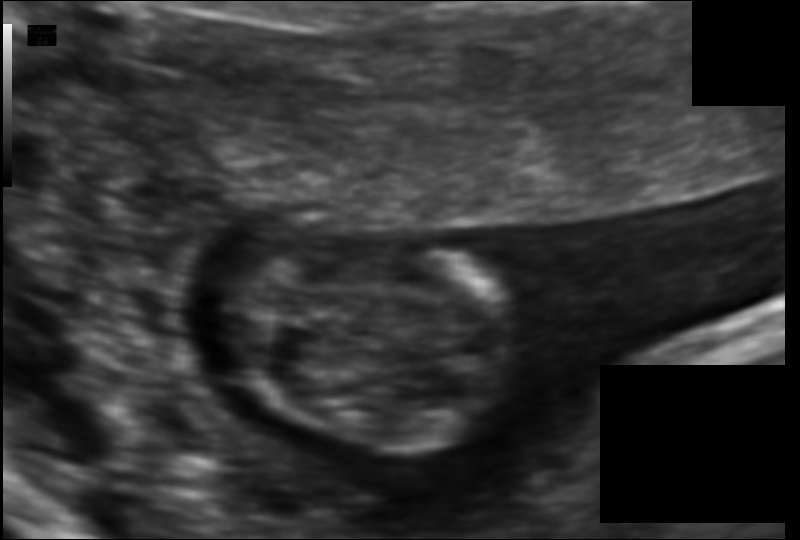
Fetal head ultrasound. Image width: 62.1 mm. Where is the fetal head?

Head bounding box: [224,243,523,448]